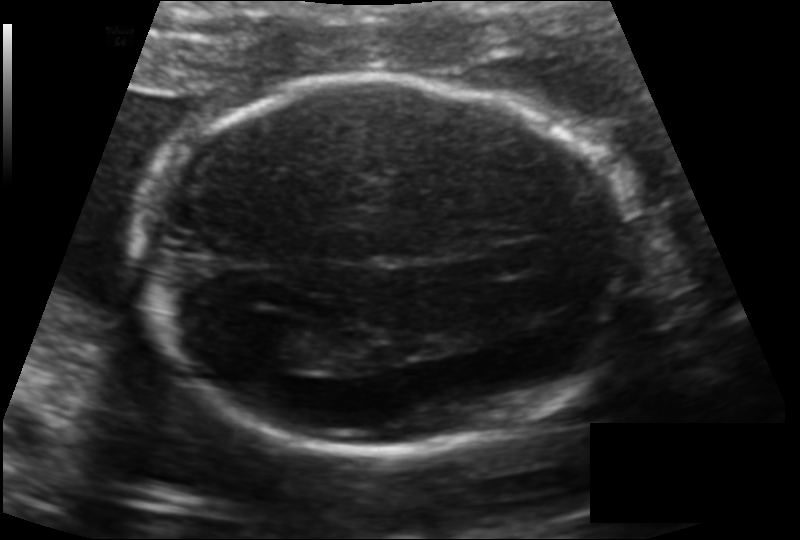
Fetal head ultrasound. Image width: 107.0 mm. Give [x1,y1,x2,y2] bounding boxes for each visible structure among: fetal head, CSP, LV.

Head: [149,77,637,450]
CSP: [479,237,550,280]
Lateral ventricle: [249,317,331,372]